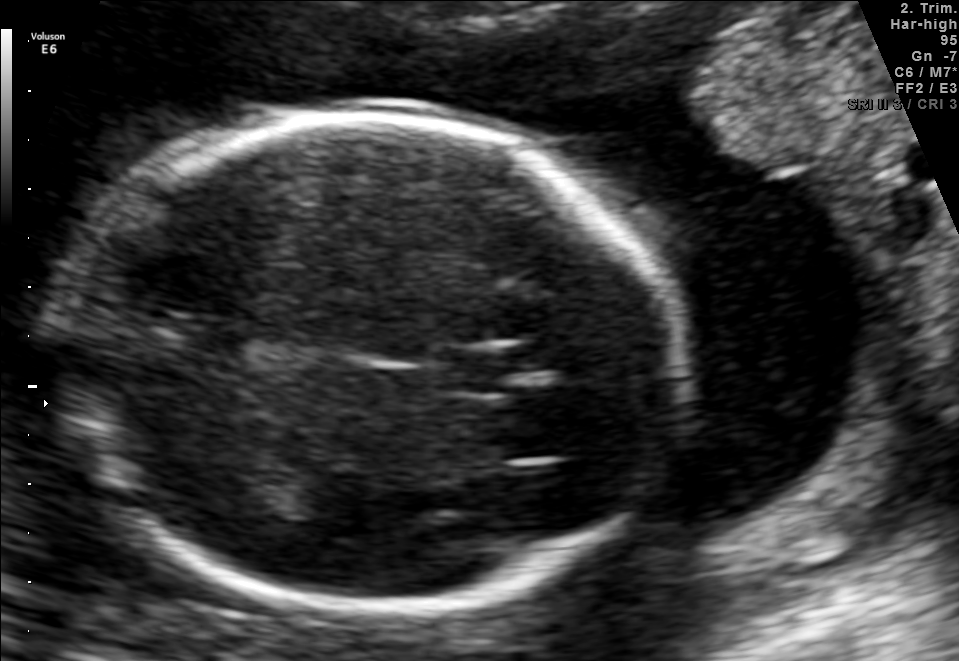
Fetal brain, trans-thalamic plane. Locate the cavum septum pellucidum.

CSP: [439,349,516,394]